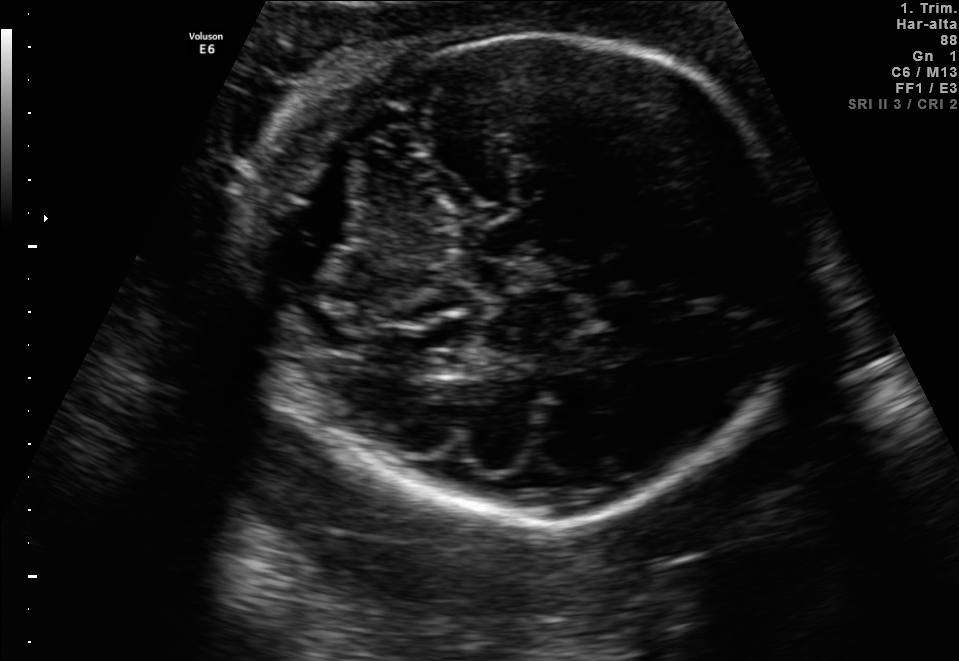
In this fetal brain, trans-cerebellum plane, give the bounding box of the fetal head.

[249,34,800,521]